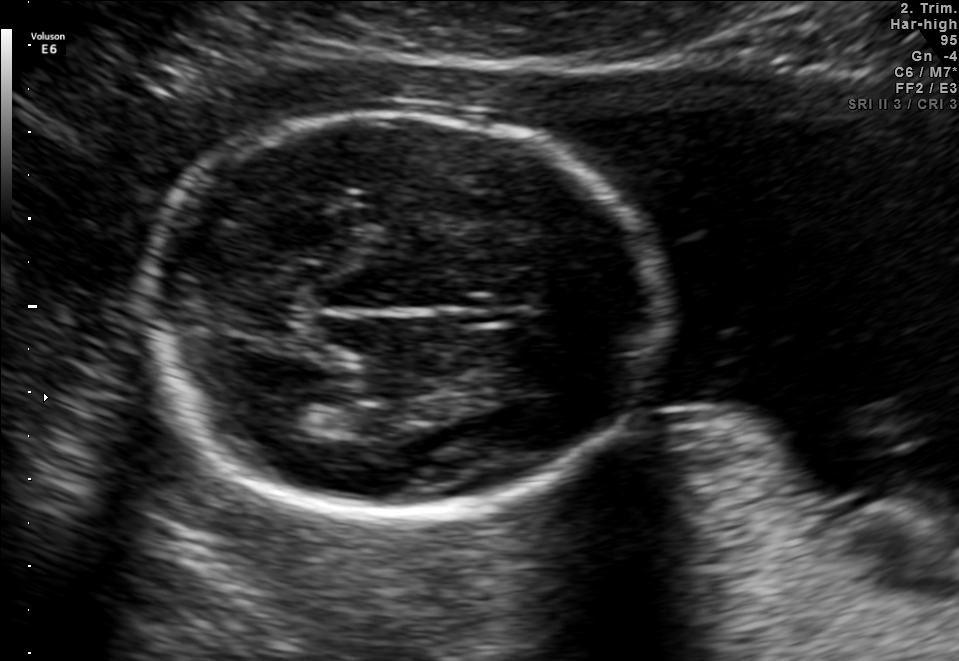
In this fetal brain, trans-thalamic plane, give the bounding box of the fetal head.

[138,111,667,510]